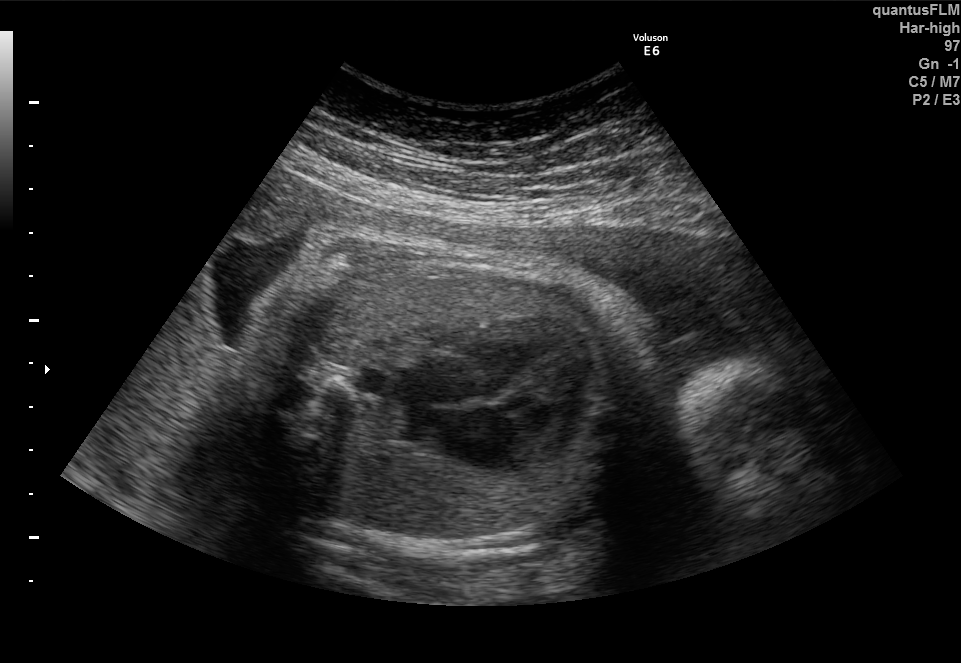
Classify this ultrasound image as one of these — fetal abdomen, fetal brain, fetal femur, fetal thorax, maternal cervix, or other. If it's fetal brain and one of the three standard brain planes (trans-thalamic, trans-cerebellum, trans-ventricular), name which.

Fetal thorax